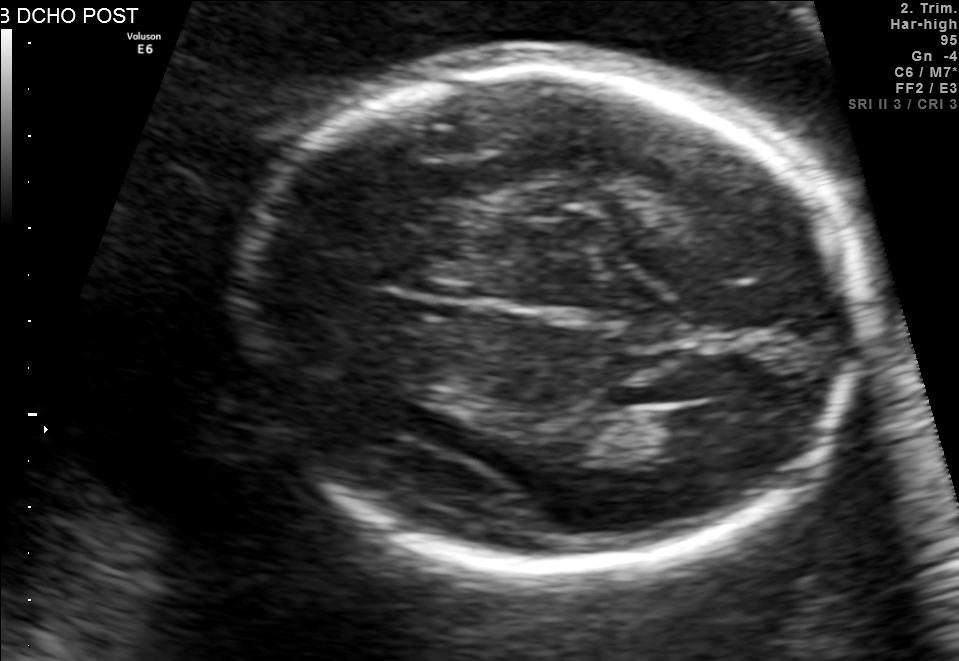
Fetal brain, trans-thalamic plane. Give [x1,y1,x2,y2] bounding boxes for each visible structure among: fetal head, CSP, LV.

Head: [239,66,856,573]
Lateral ventricle: [642,397,753,458]